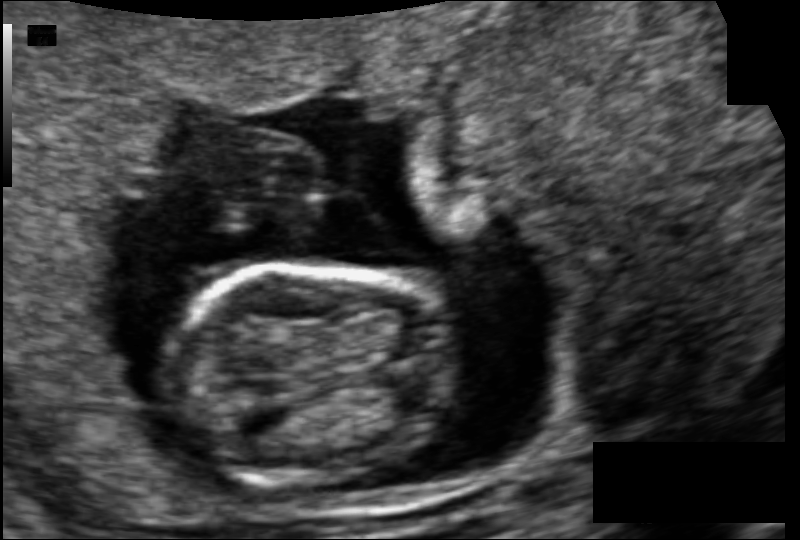
Measure the fetal head circumference shown in this ultrasound image. Image width: 70.0 mm.

Head circumference: 71.9 mm.